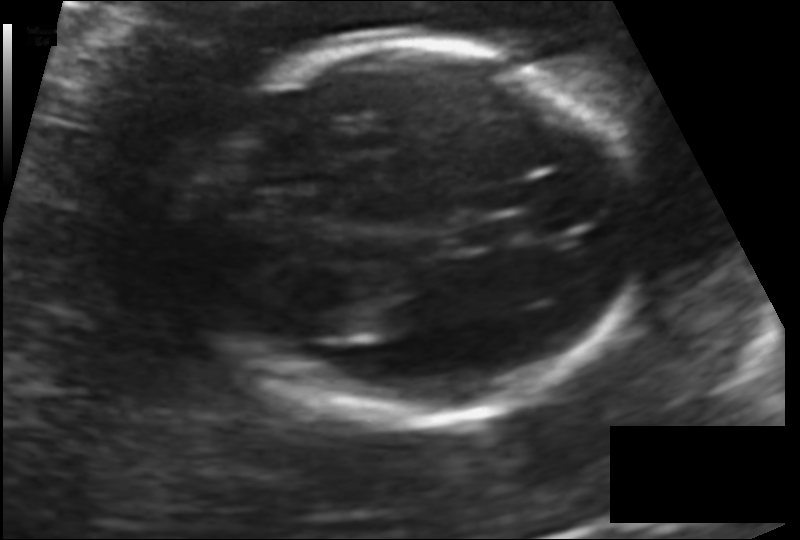
From this fetal ultrasound, estimate the head circumference (image width 104.5 mm).

Head circumference: 173.2 mm.